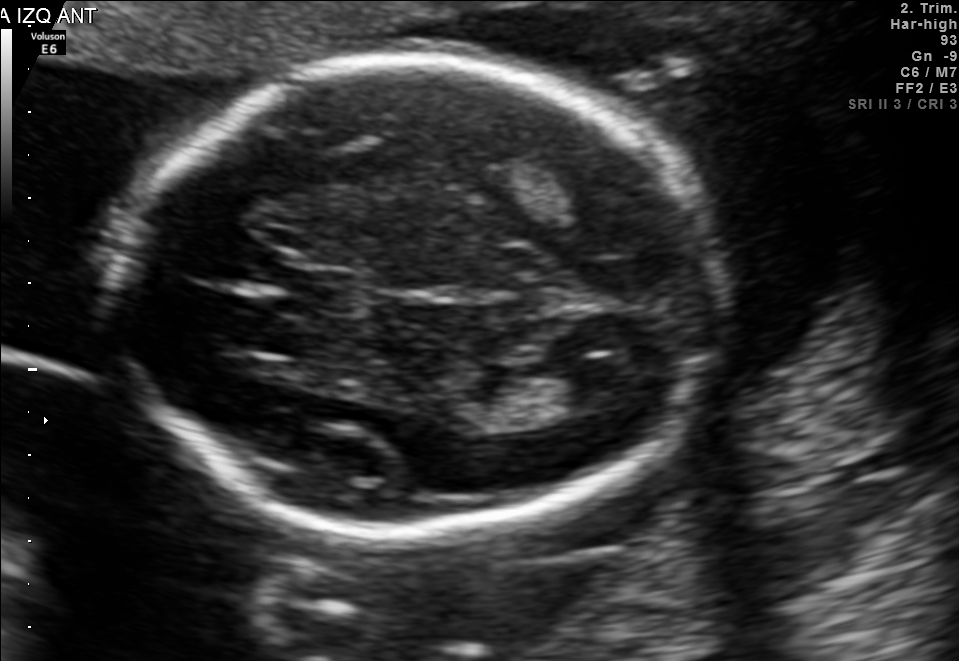
Fetal brain, trans-thalamic plane. Where is the cavum septum pellucidum?

CSP bounding box: [282,269,352,313]